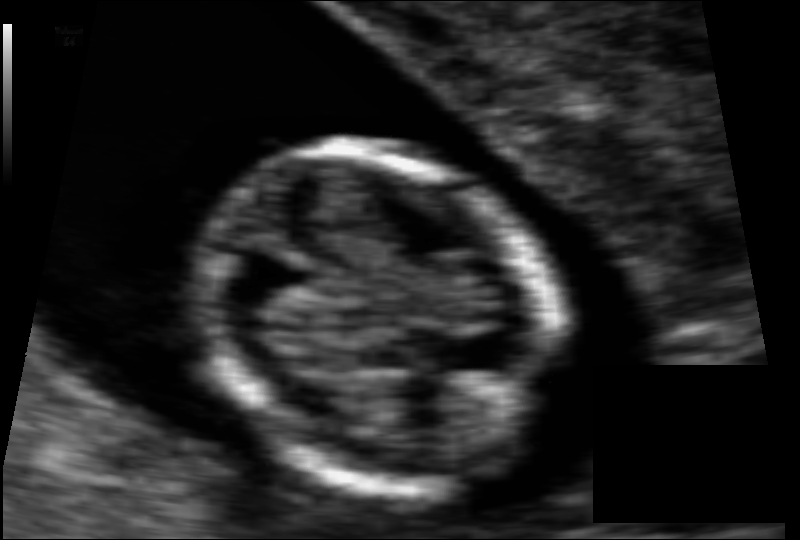
Fetal head ultrasound. Image width: 49.4 mm. Where is the fetal head?

Head bounding box: [198,142,561,493]